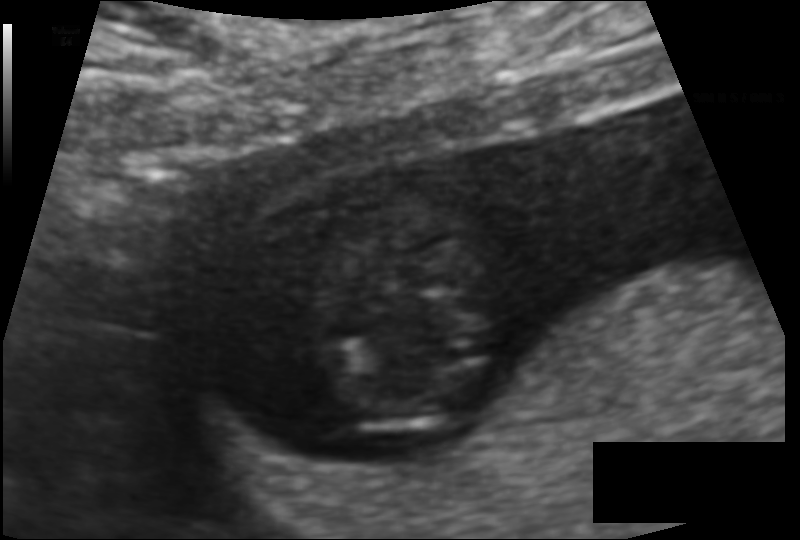
What is the fetal head circumference? Image width is 75.5 mm.

64.5 mm